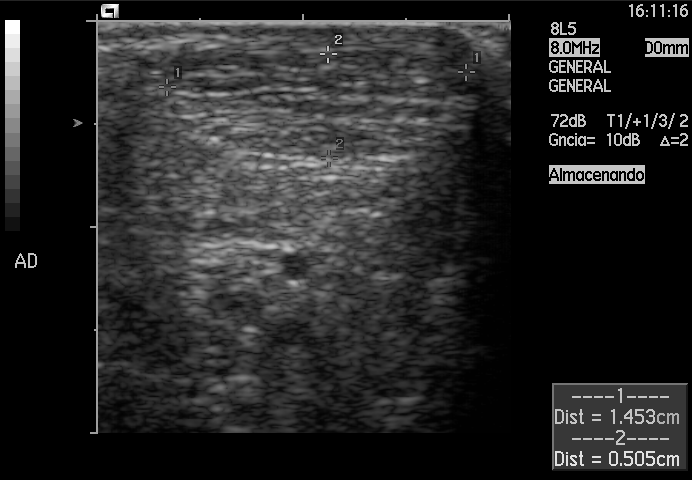
This is a 2D ultrasound frame. Does it show fetal abdomen, fetal brain, fetal femur, fetal thorax, maternal cervix, or other? If it's fetal brain and one of the three standard brain planes (trans-thalamic, trans-cerebellum, trans-ventricular), name which.

Other